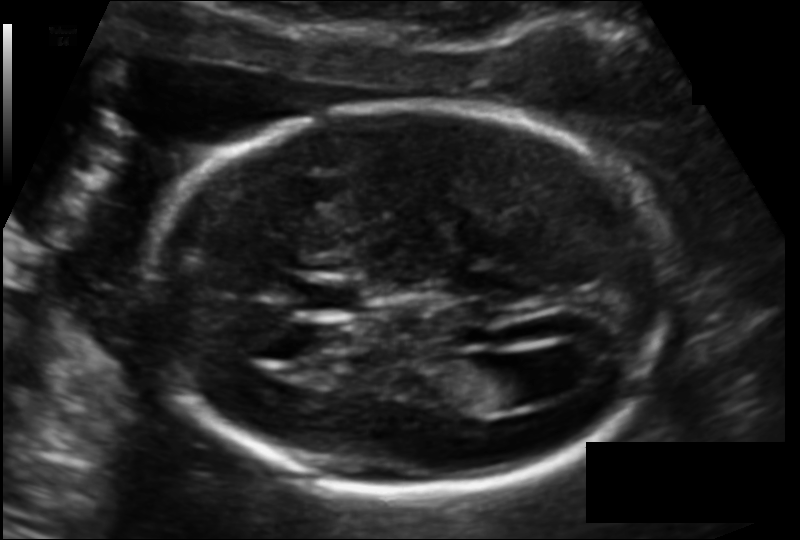
What is the fetal head circumference? Image width is 94.5 mm.

171.7 mm